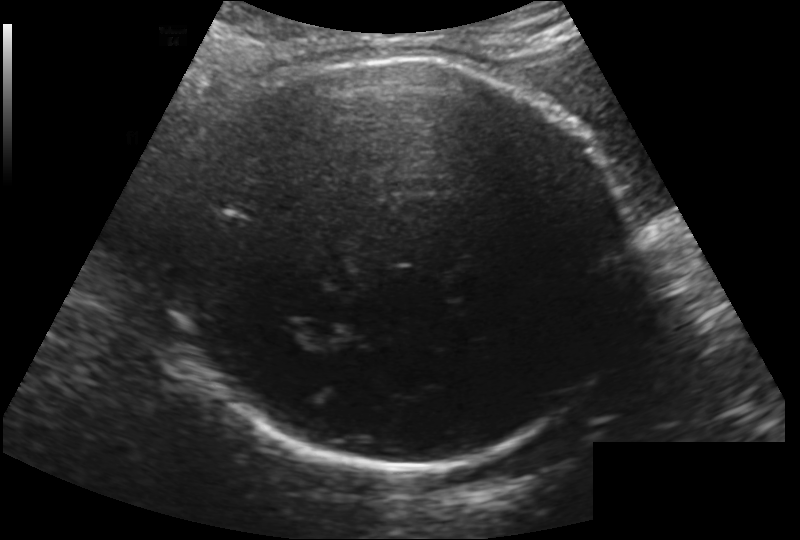
Fetal head ultrasound. Image width: 160.1 mm. Where is the fetal head?

Head bounding box: [166,59,632,471]